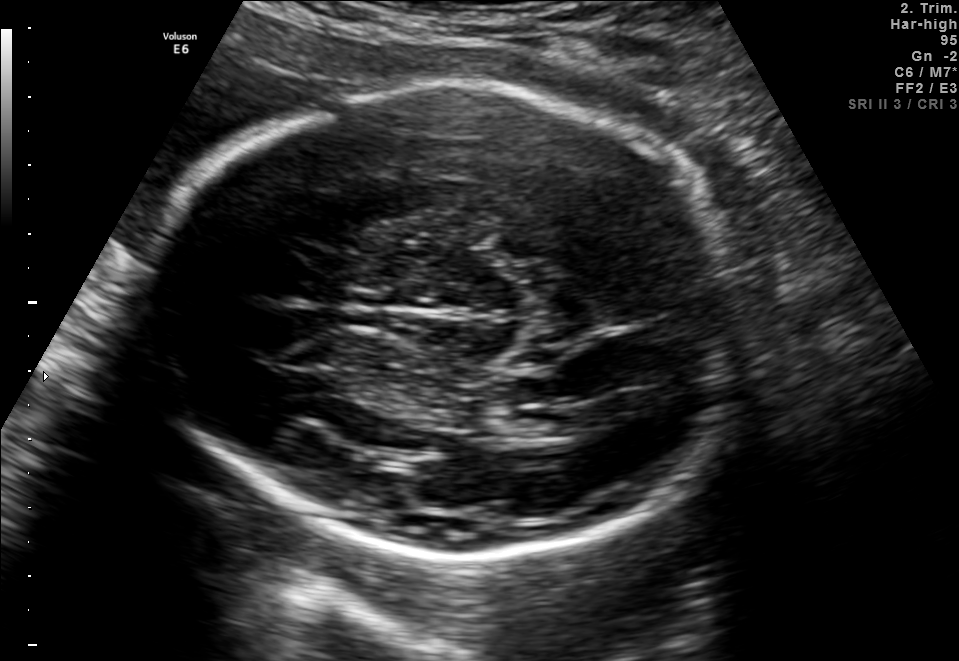
Fetal brain, trans-thalamic plane. Where is the fetal head?

Head bounding box: [155,85,752,552]